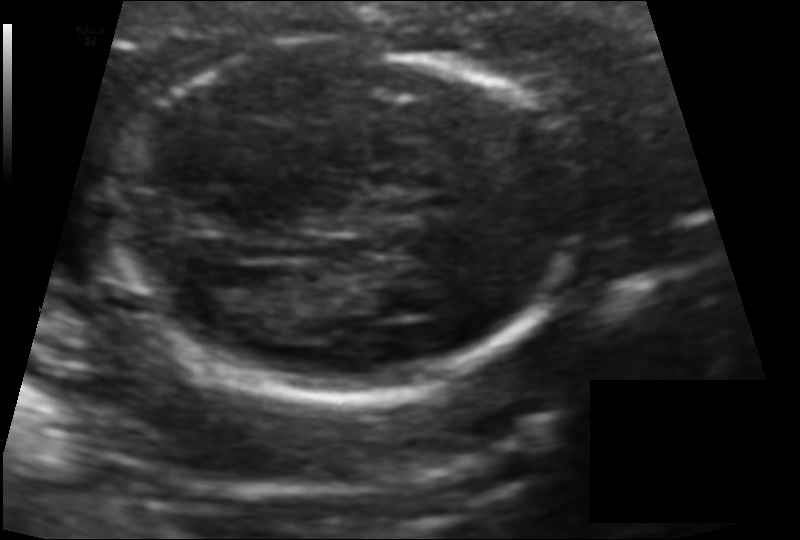
In this fetal head ultrasound, give the bounding box of the fetal head. Image width: 81.1 mm.

[117,42,571,397]